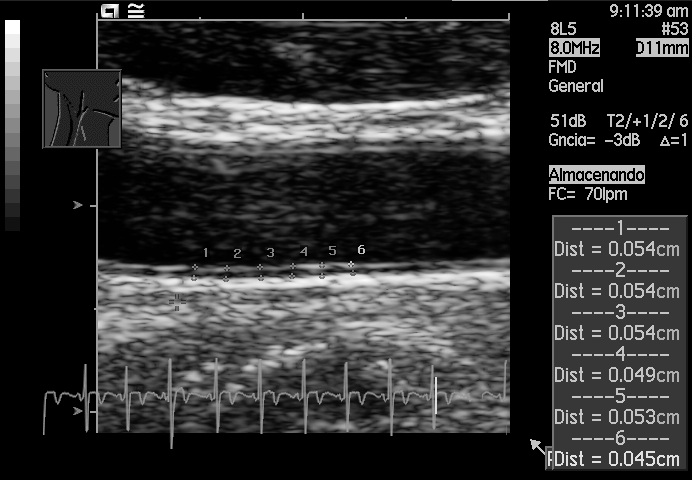
Identify the standard plane in this ultrasound image: fetal abdomen, fetal brain, fetal femur, fetal thorax, maternal cervix, or other. If it's fetal brain and one of the three standard brain planes (trans-thalamic, trans-cerebellum, trans-ventricular), name which.

Other